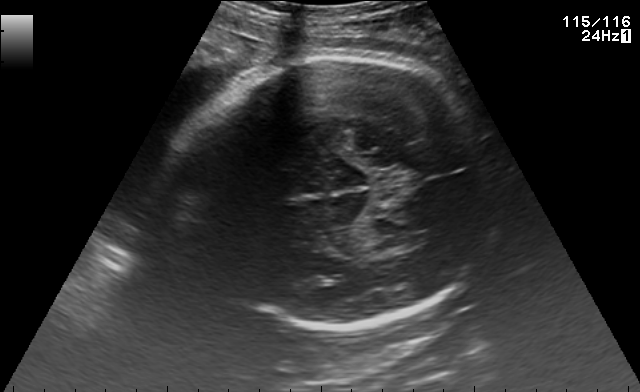
Fetal brain, trans-thalamic plane. Give [x1,y1,x2,y2] bounding boxes for each visible structure among: fetal head, CSP, LV.

Head: [163,56,501,330]